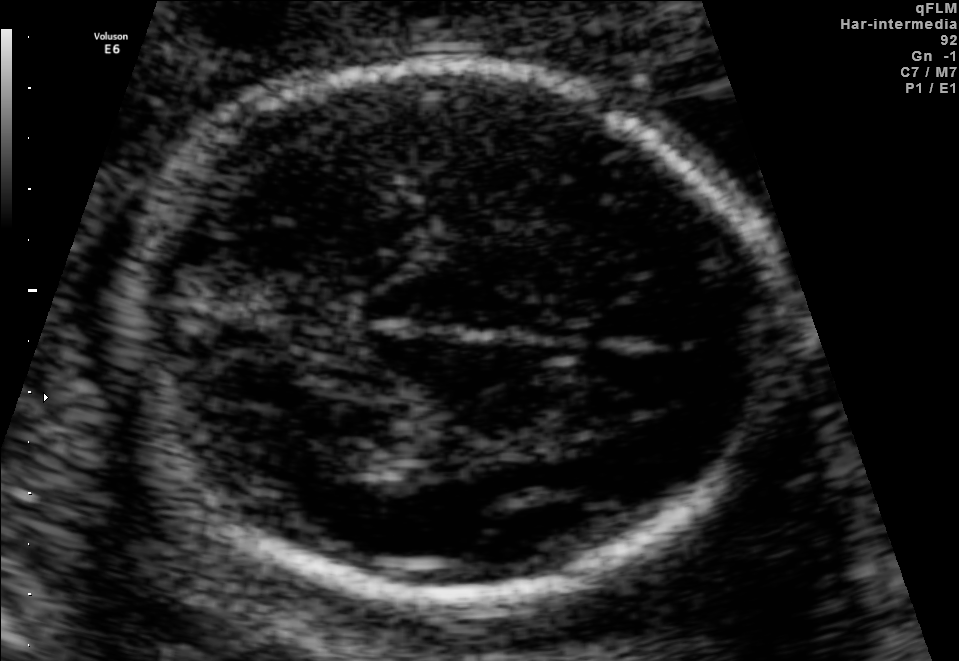
In this fetal brain, trans-thalamic plane, give the bounding box of the fetal head.

[130,63,789,596]